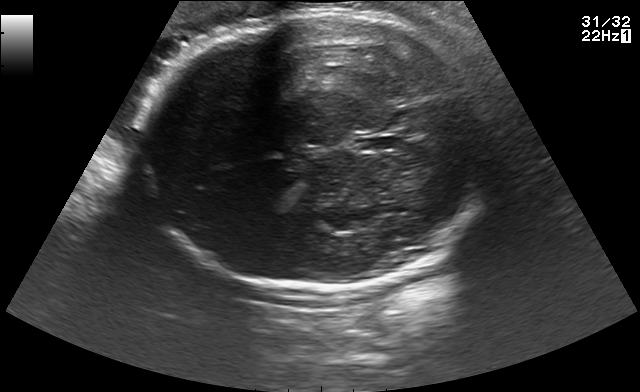
Fetal brain, trans-thalamic plane. Locate the cavum septum pellucidum.

CSP: [356,135,398,152]